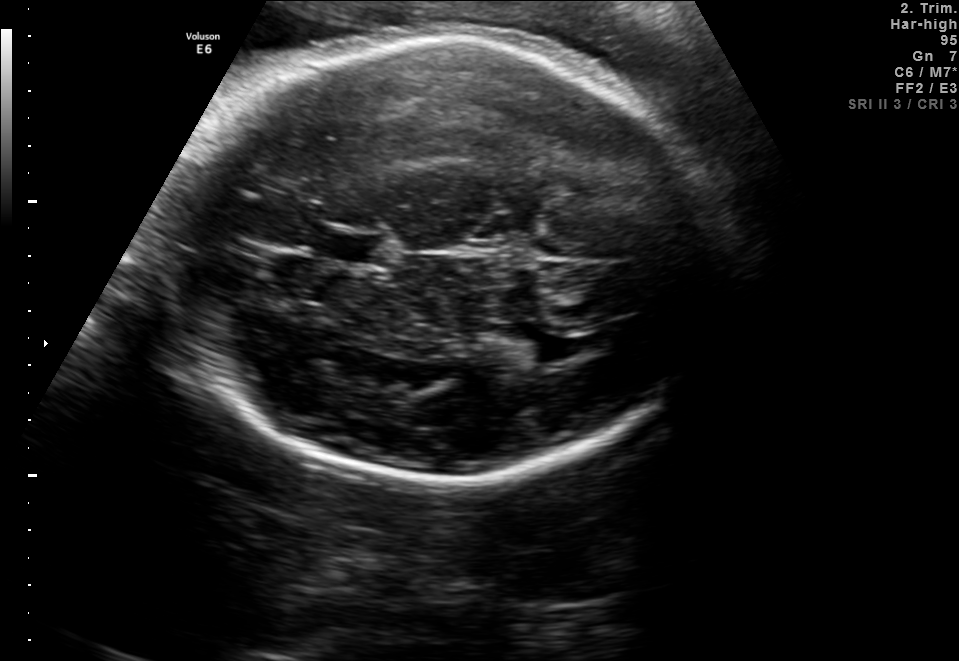
Fetal brain, trans-thalamic plane. Where is the fetal head?

Head bounding box: [171,37,728,482]